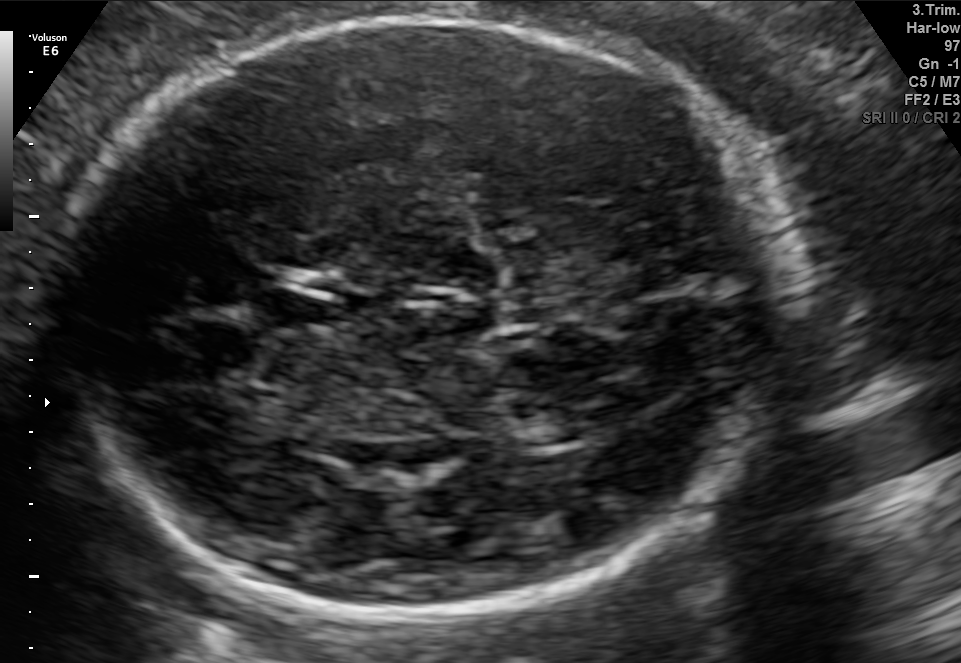
Fetal brain, trans-thalamic plane. Where is the fetal head?

Head bounding box: [43,11,798,620]